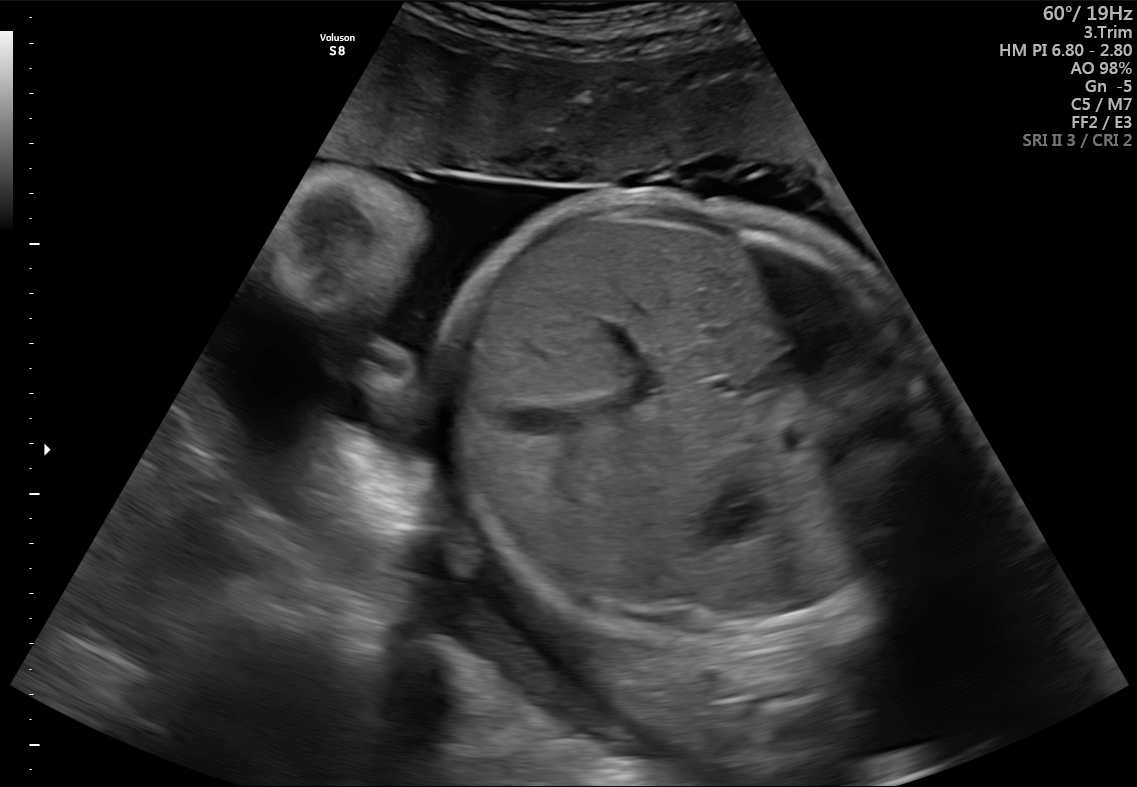
This is a 2D ultrasound frame. Does it show fetal abdomen, fetal brain, fetal femur, fetal thorax, maternal cervix, or other? If it's fetal brain and one of the three standard brain planes (trans-thalamic, trans-cerebellum, trans-ventricular), name which.

Fetal abdomen